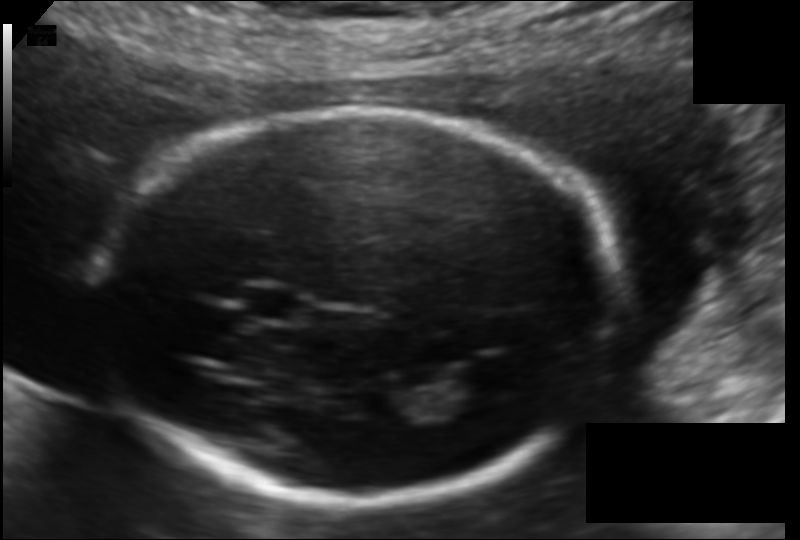
From this fetal ultrasound, estimate the head circumference (image width 96.1 mm).

Head circumference: 179.5 mm.